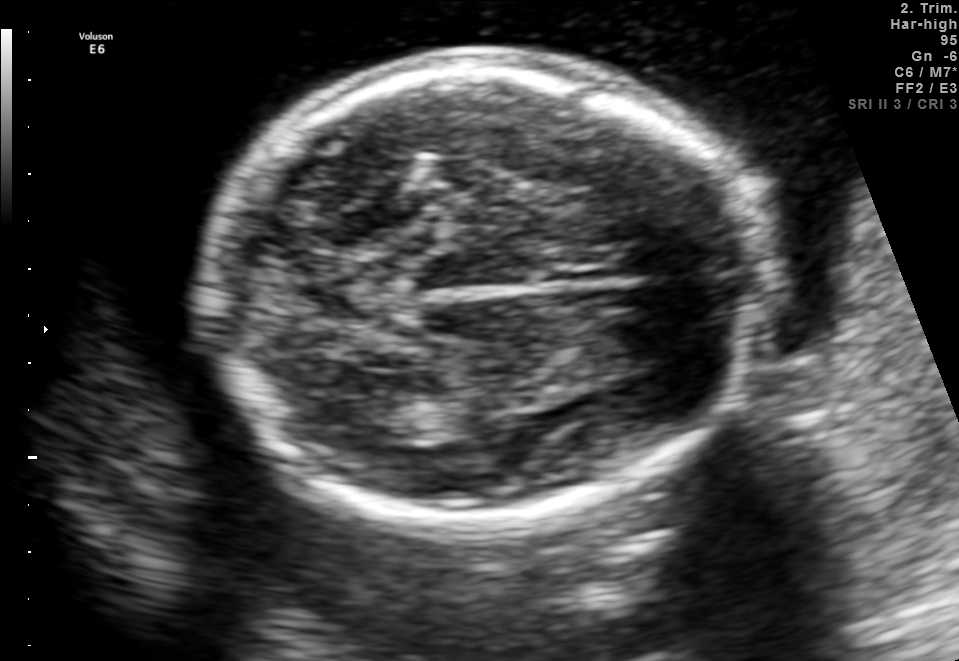
In this fetal brain, trans-thalamic plane, give bounding boxes for the head outline, cavum septum pellucidum (CSP), and lateral ventricle (LV), where visible.

Head: [207,56,766,517]
Lateral ventricle: [328,395,391,432]